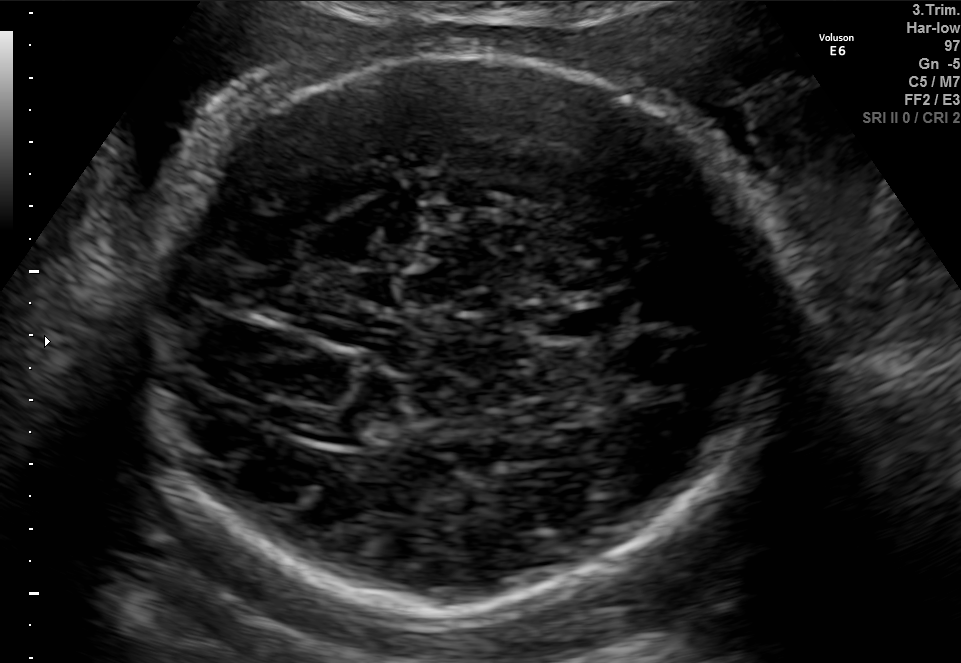
Fetal brain, trans-thalamic plane. Locate the fetal head and, if visible, the cavum septum pellucidum (CSP) and lateral ventricle (LV). Give bounding boxes as [x1,y1,x2,y2].

Head: [144,56,791,619]
CSP: [544,305,611,342]
Lateral ventricle: [290,404,368,447]